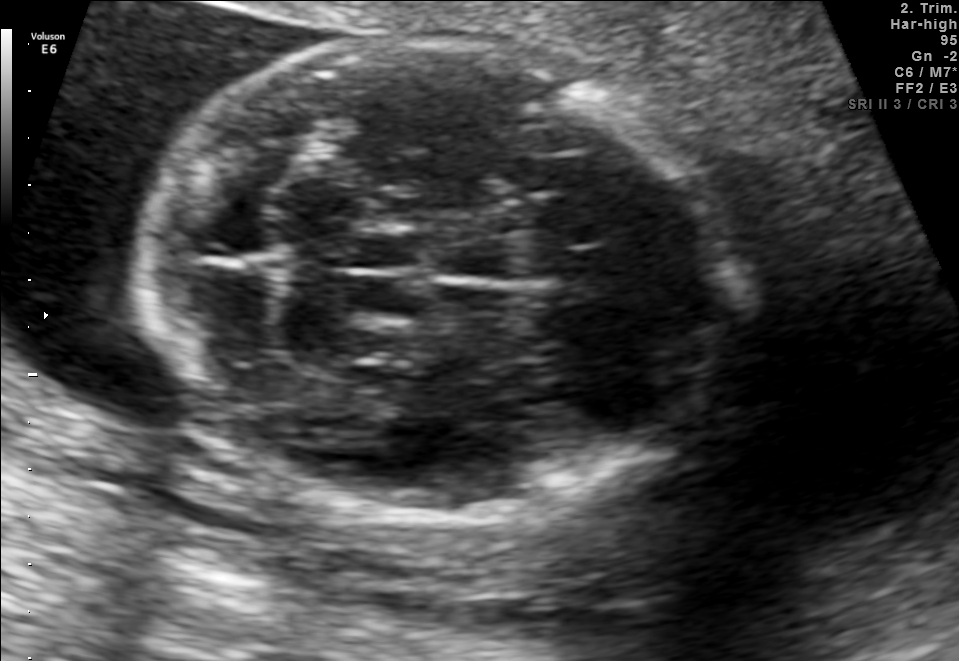
In this fetal brain, trans-cerebellum plane, give bounding boxes for the head outline, cavum septum pellucidum (CSP), and lateral ventricle (LV), where visible.

Head: [143,38,726,525]